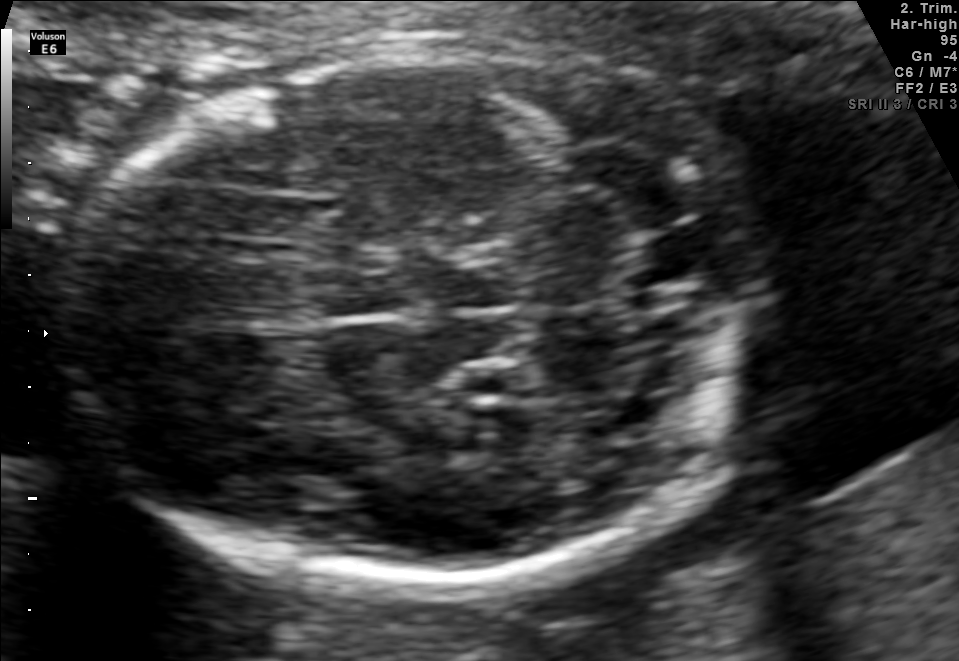
Classify this ultrasound image as one of these — fetal abdomen, fetal brain, fetal femur, fetal thorax, maternal cervix, or other. If it's fetal brain and one of the three standard brain planes (trans-thalamic, trans-cerebellum, trans-ventricular), name which.

Fetal brain (trans-cerebellum plane)